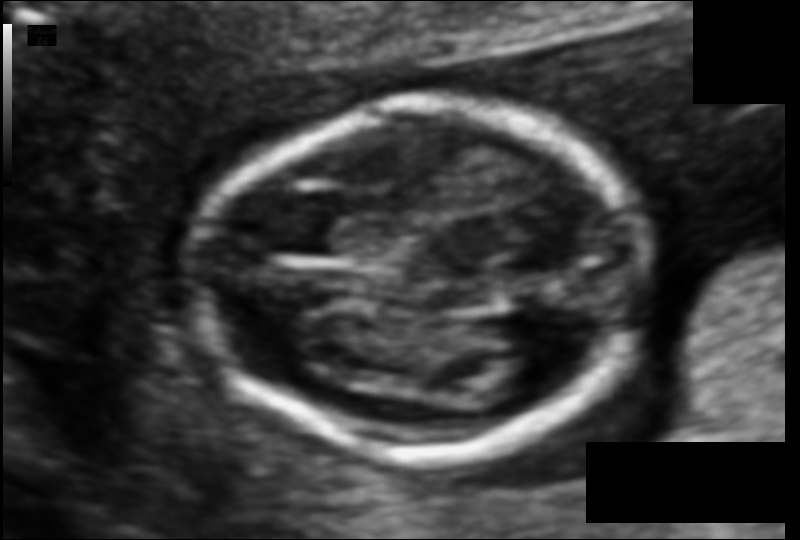
In this fetal head ultrasound, give bounding boxes for the head outline, cavum septum pellucidum (CSP), and lateral ventricle (LV), where visible. Image width: 61.5 mm.

Head: [197,105,648,458]